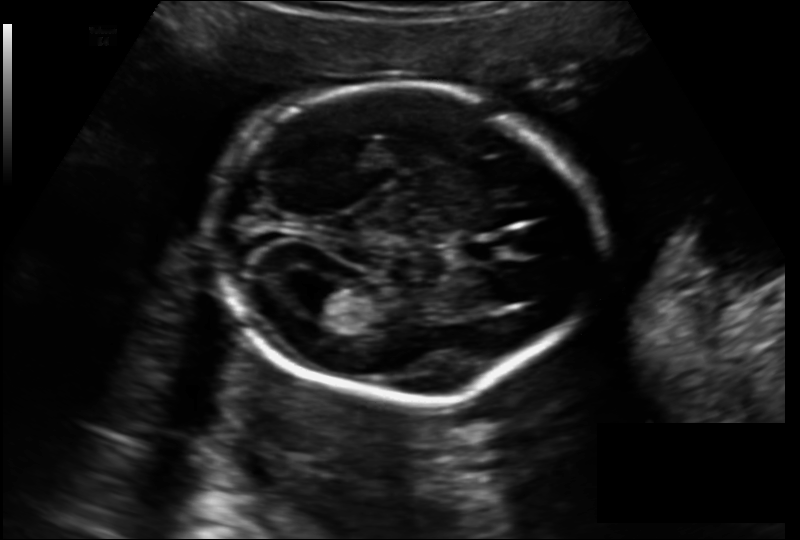
Fetal head ultrasound. Image width: 125.9 mm. Locate the cavum septum pellucidum.

CSP: [461,237,505,264]